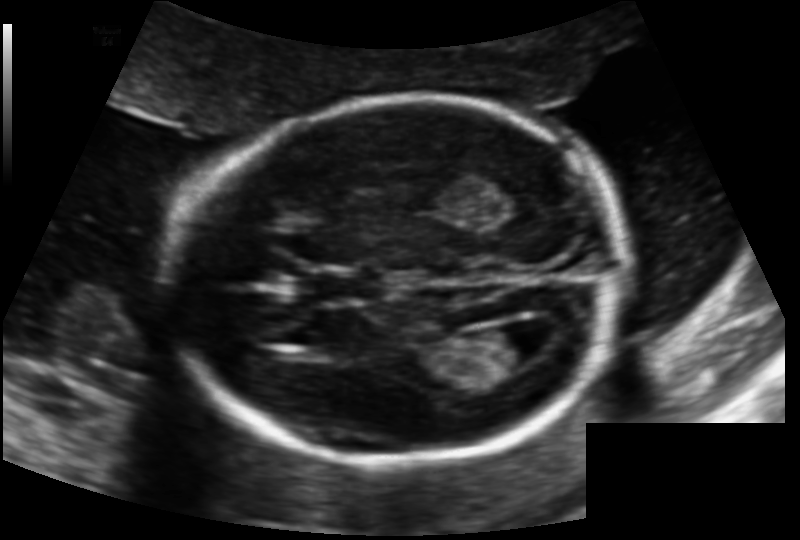
Fetal head ultrasound. Image width: 104.9 mm. Where is the cavum septum pellucidum?

CSP bounding box: [311,269,383,302]